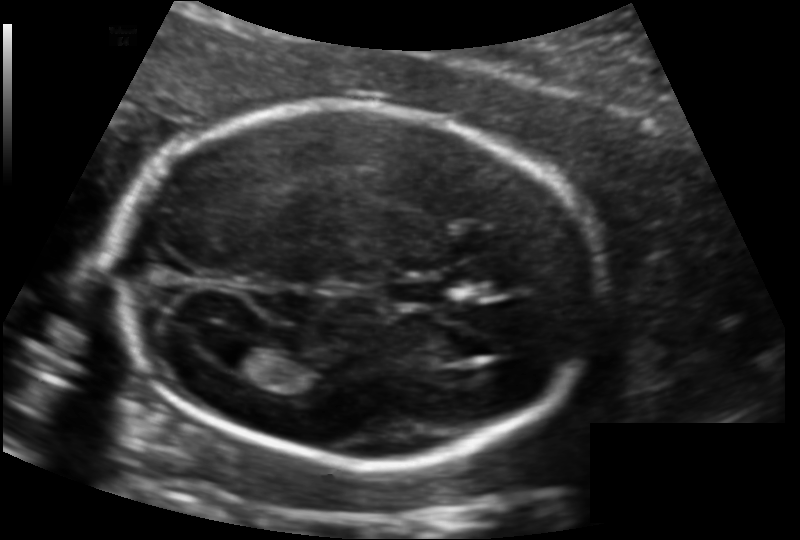
What is the fetal head circumference? Image width is 107.1 mm.

183.8 mm